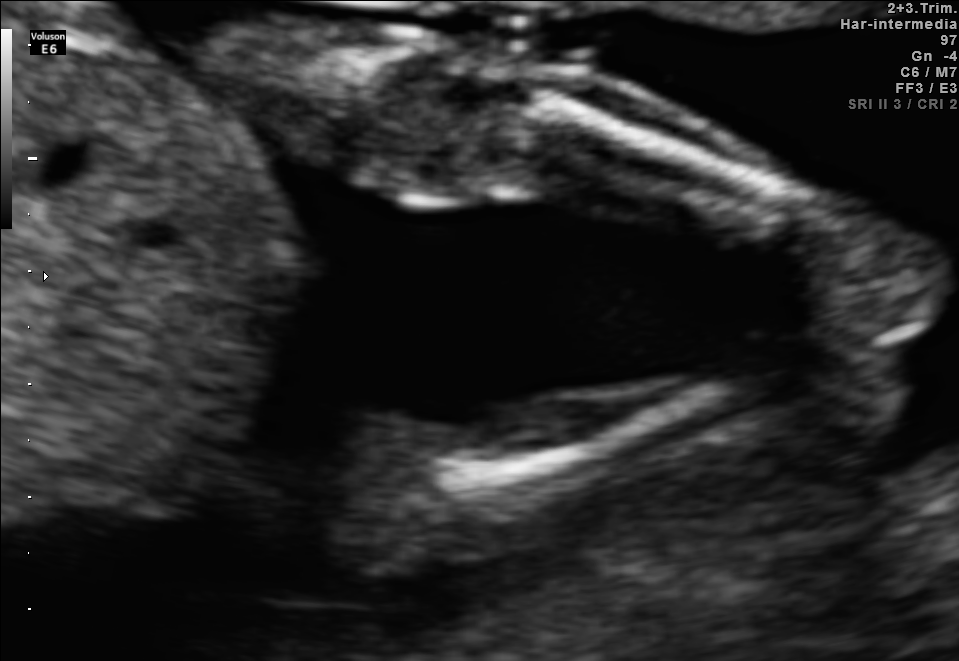
Identify the standard plane in this ultrasound image: fetal abdomen, fetal brain, fetal femur, fetal thorax, maternal cervix, or other. If it's fetal brain and one of the three standard brain planes (trans-thalamic, trans-cerebellum, trans-ventricular), name which.

Other